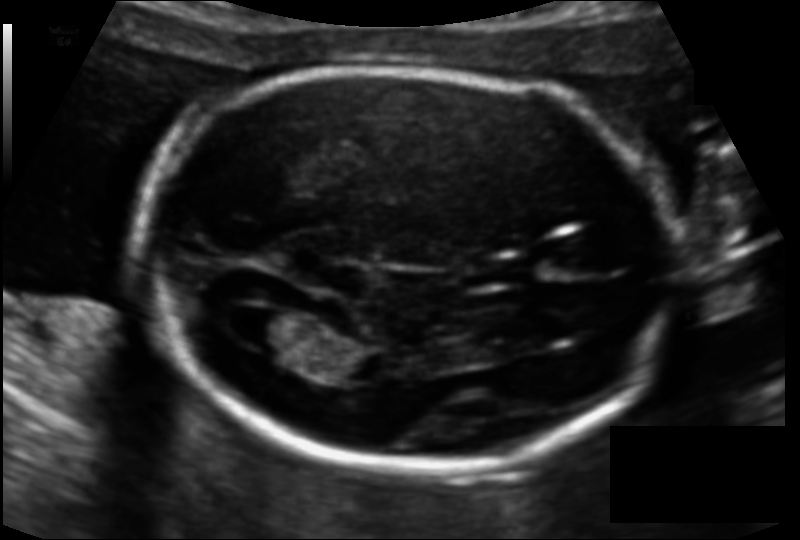
From this fetal ultrasound, estimate the head circumference (image width 89.1 mm).

Head circumference: 168.7 mm.